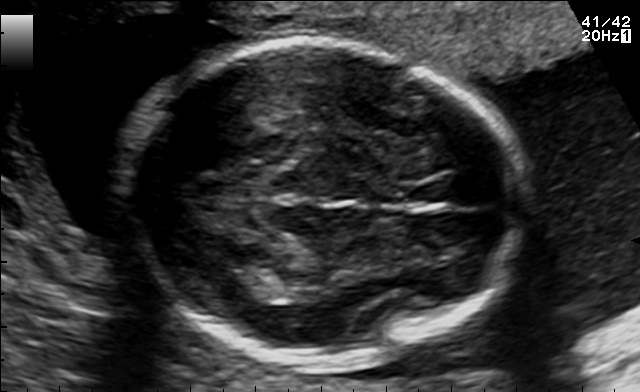
This is a 2D ultrasound frame. Does it show fetal abdomen, fetal brain, fetal femur, fetal thorax, maternal cervix, or other? If it's fetal brain and one of the three standard brain planes (trans-thalamic, trans-cerebellum, trans-ventricular), name which.

Fetal brain (trans-thalamic plane)